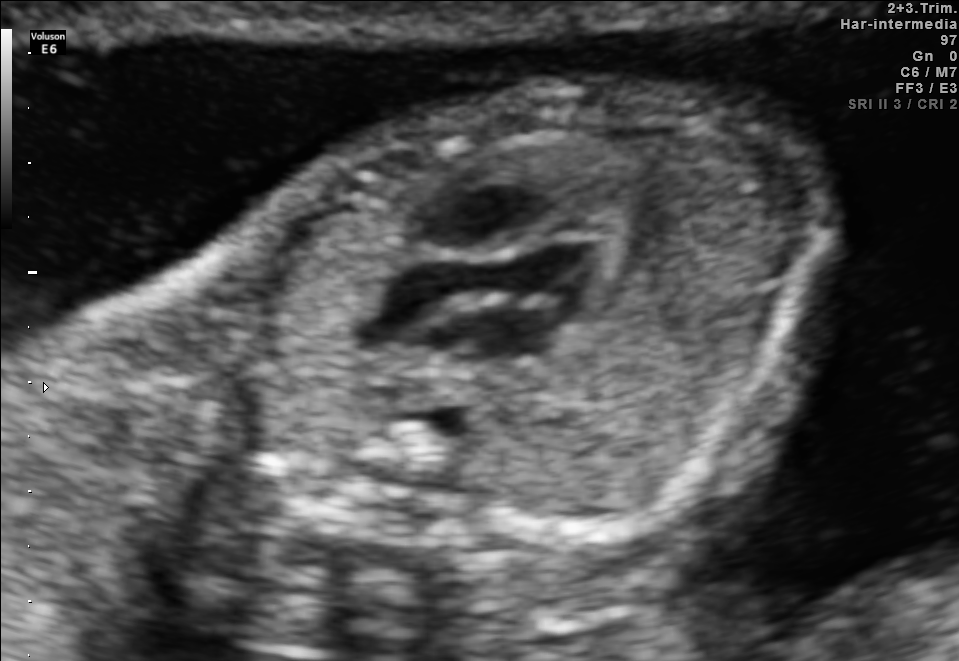
Which standard ultrasound plane is shown: fetal abdomen, fetal brain, fetal femur, fetal thorax, maternal cervix, or other? If it's fetal brain and one of the three standard brain planes (trans-thalamic, trans-cerebellum, trans-ventricular), name which.

Other